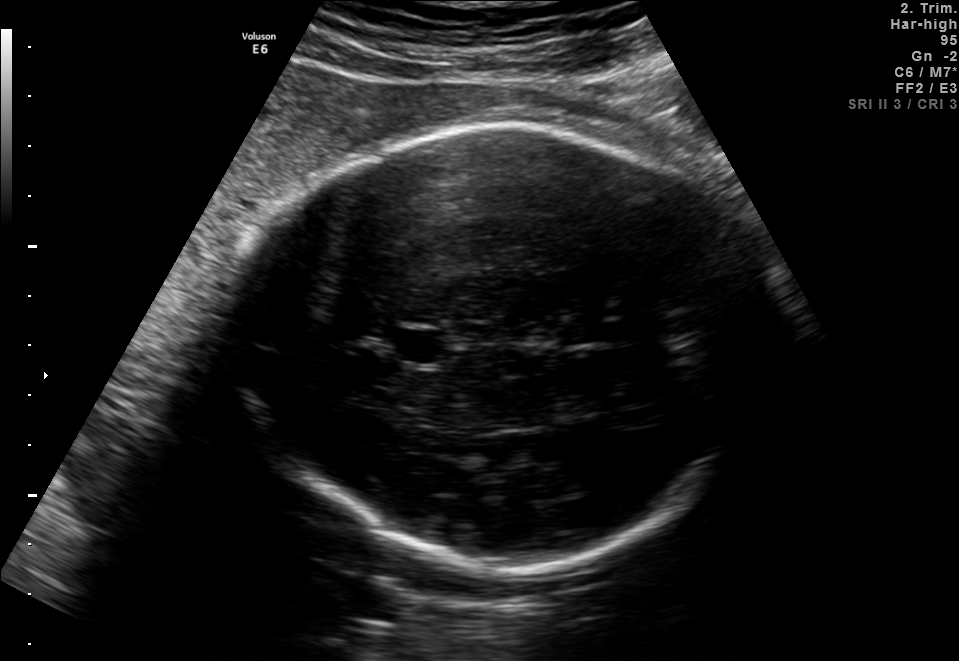
In this fetal brain, trans-thalamic plane, give the bounding box of the fetal head.

[227,127,760,564]